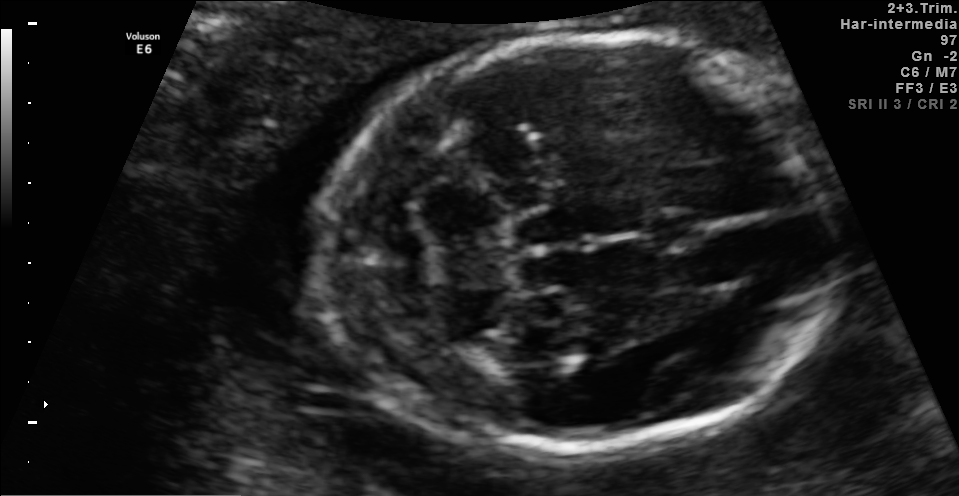
In this fetal brain, trans-cerebellum plane, give the bounding box of the fetal head.

[316,36,843,448]